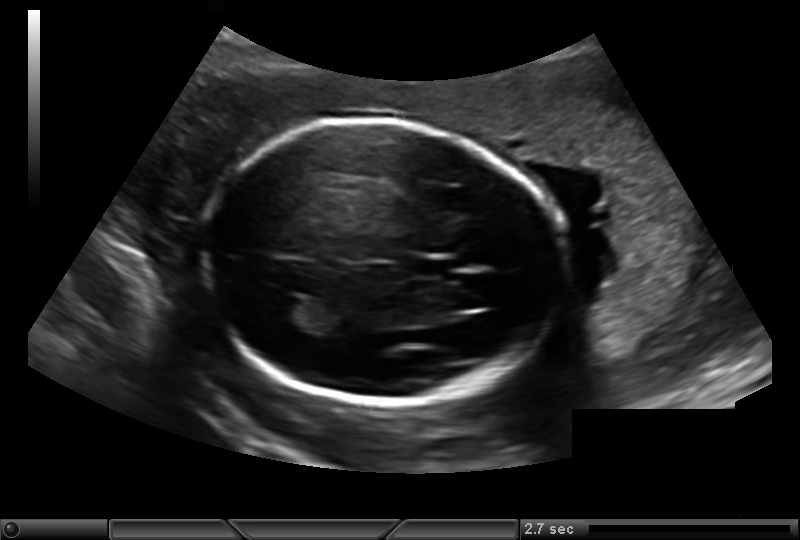
Fetal head ultrasound. Image width: 154.2 mm. Give [x1,y1,x2,y2] bounding boxes for each visible structure among: fetal head, CSP, LV.

Head: [204,120,563,402]
CSP: [408,257,455,279]
Lateral ventricle: [263,290,316,331]